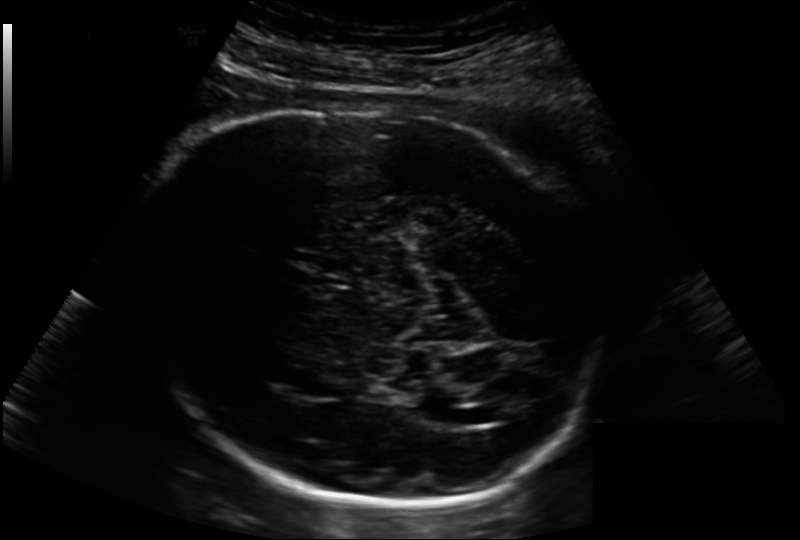
Fetal head ultrasound. Image width: 161.6 mm. Locate the fetal head and, if visible, the cavum septum pellucidum (CSP) and lateral ventricle (LV). Give bounding boxes as [x1,y1,x2,y2].

Head: [123,105,601,502]